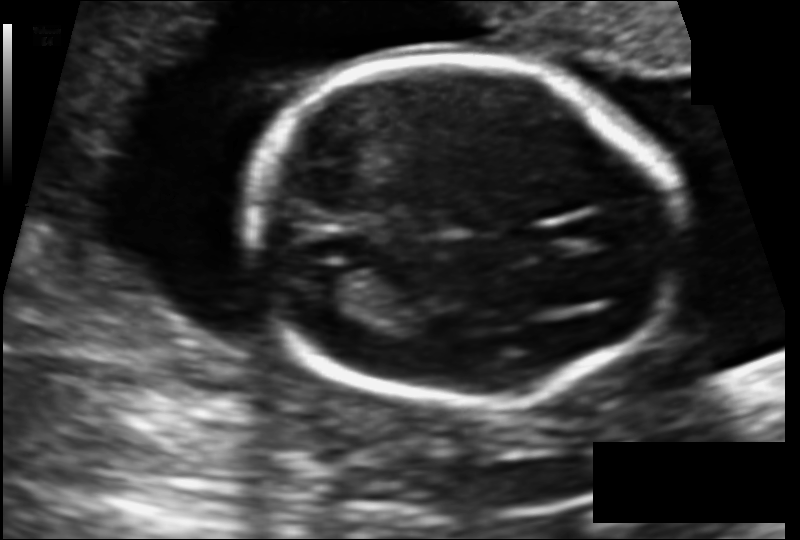
In this fetal head ultrasound, give the bounding box of the lateral ventricle. Image width: 96.7 mm.

[315,266,382,304]